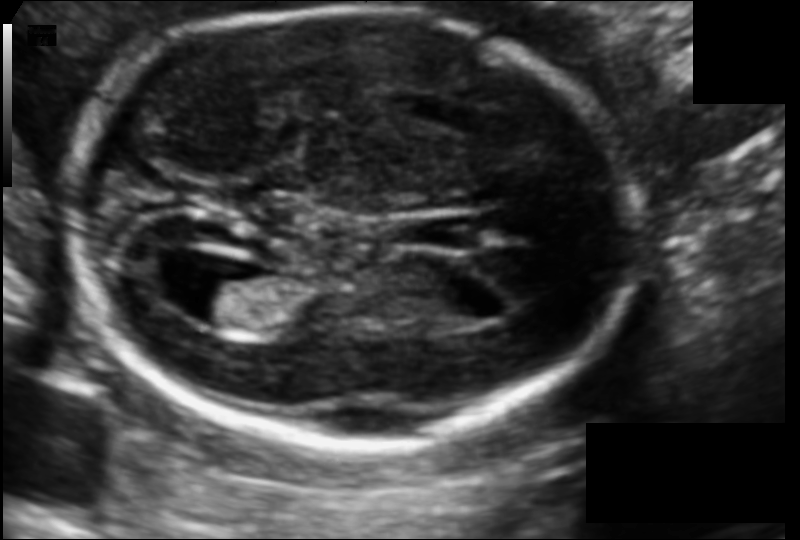
In this fetal head ultrasound, give the bounding box of the lateral ventricle. Image width: 83.9 mm.

[174,266,269,333]